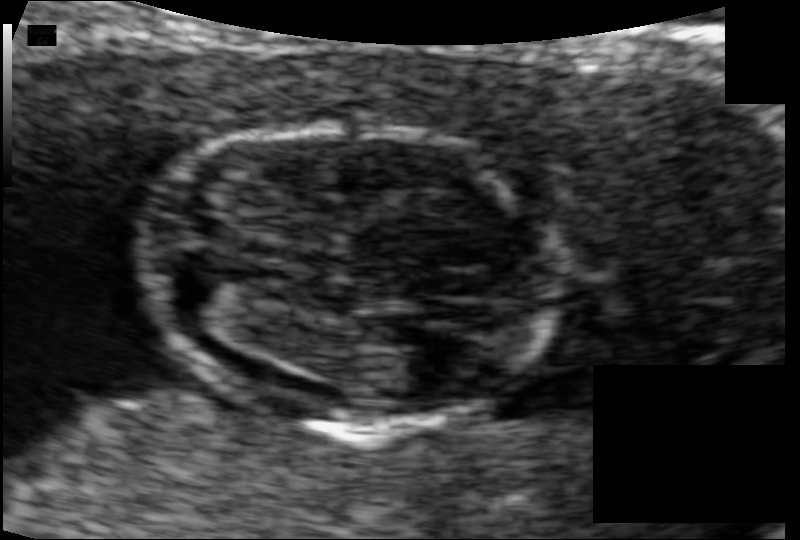
Fetal head ultrasound. Image width: 52.6 mm. Locate the fetal head.

Head: [144,128,551,428]